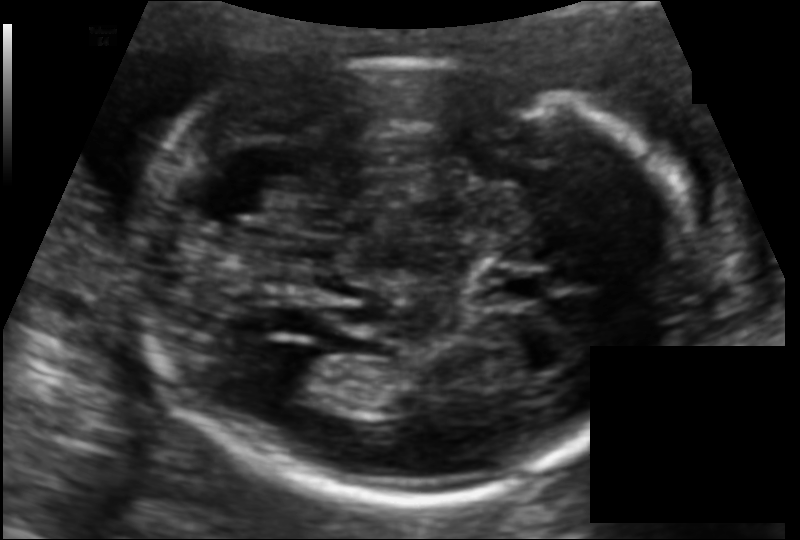
Estimate the fetal head circumference from this 2D ultrasound. Image width: 91.9 mm.

Head circumference: 183.6 mm.